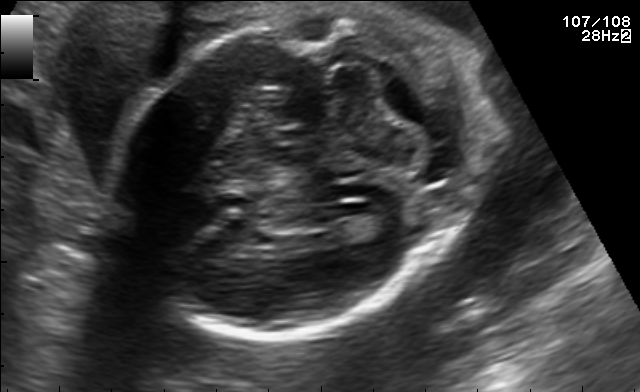
Fetal brain, trans-cerebellum plane. Locate the fetal head.

Head: [113,8,489,334]